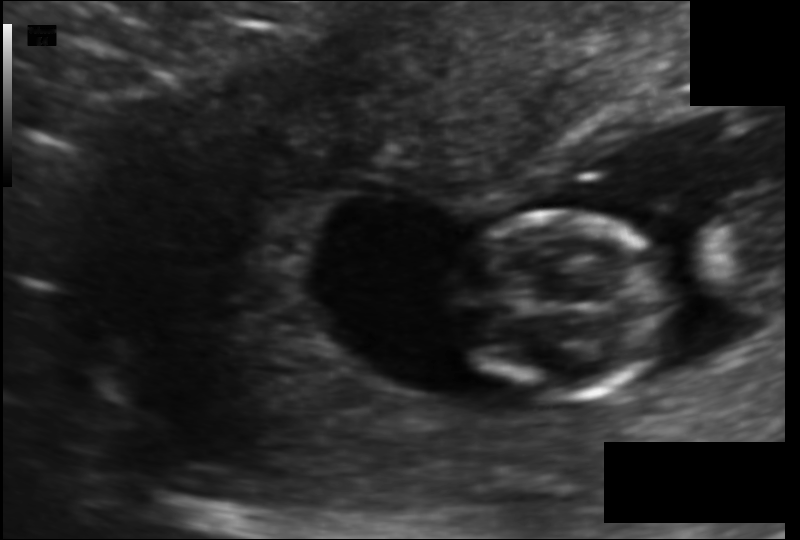
From this fetal ultrasound, estimate the head circumference (image width 82.9 mm).

Head circumference: 70.0 mm.